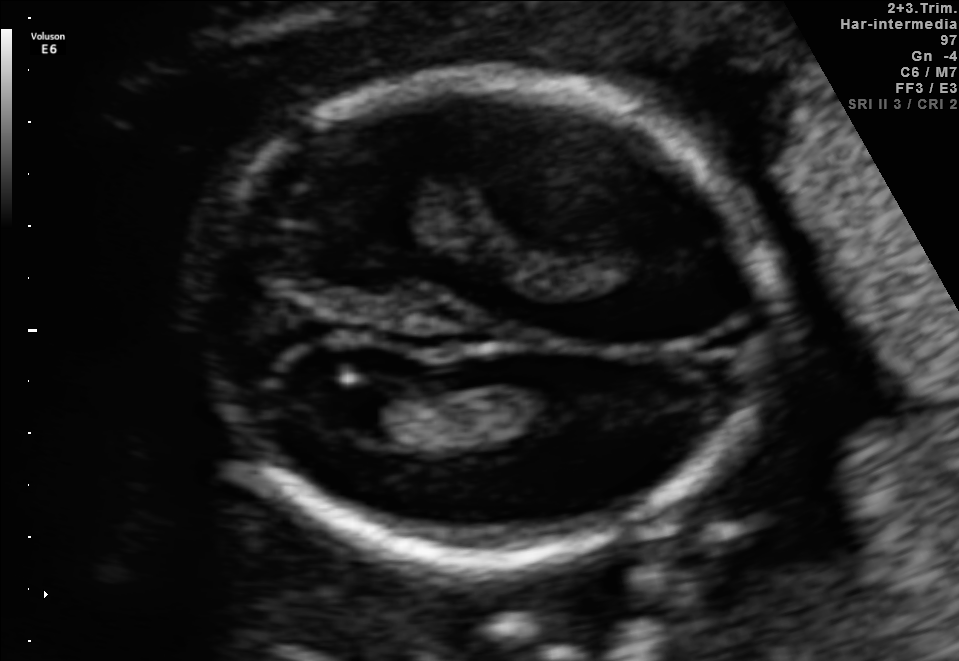
Which standard ultrasound plane is shown: fetal abdomen, fetal brain, fetal femur, fetal thorax, maternal cervix, or other? If it's fetal brain and one of the three standard brain planes (trans-thalamic, trans-cerebellum, trans-ventricular), name which.

Fetal brain (trans-ventricular plane)